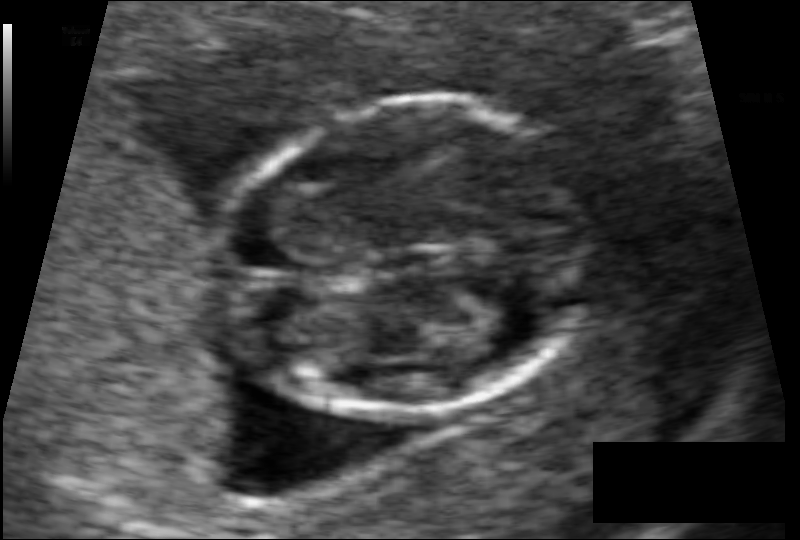
What is the fetal head circumference? Image width is 48.9 mm.

69.5 mm